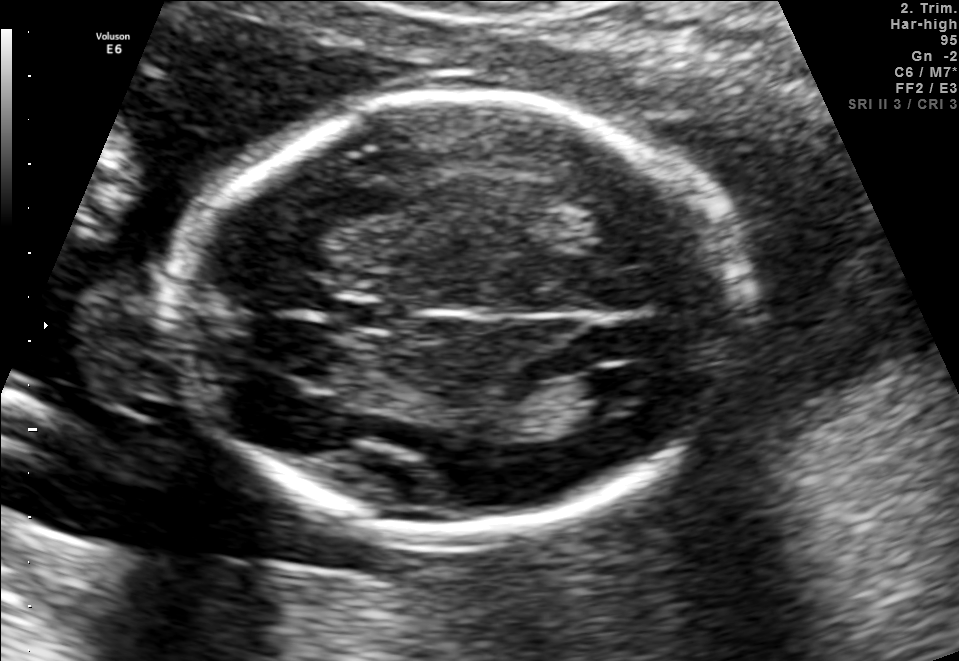
Fetal brain, trans-ventricular plane. Locate the fetal head and, if visible, the cavum septum pellucidum (CSP) and lateral ventricle (LV). Give bounding boxes as [x1,y1,x2,y2].

Head: [167,85,762,546]
CSP: [342,302,389,330]
Lateral ventricle: [577,360,664,417]